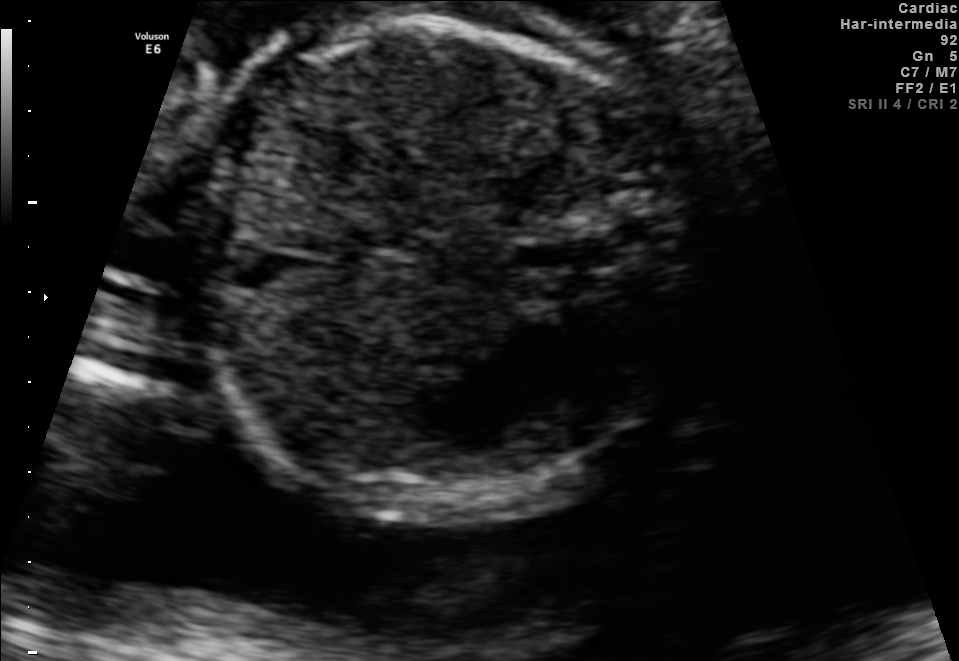
Which standard ultrasound plane is shown: fetal abdomen, fetal brain, fetal femur, fetal thorax, maternal cervix, or other? If it's fetal brain and one of the three standard brain planes (trans-thalamic, trans-cerebellum, trans-ventricular), name which.

Other